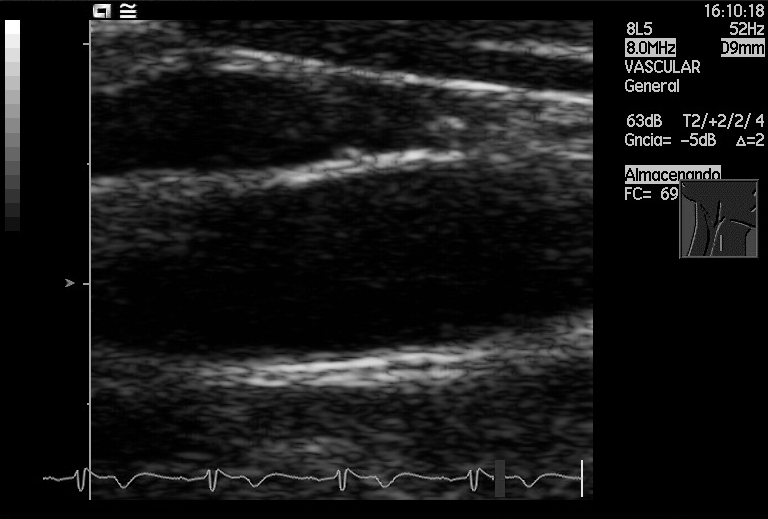
Which standard ultrasound plane is shown: fetal abdomen, fetal brain, fetal femur, fetal thorax, maternal cervix, or other? If it's fetal brain and one of the three standard brain planes (trans-thalamic, trans-cerebellum, trans-ventricular), name which.

Other